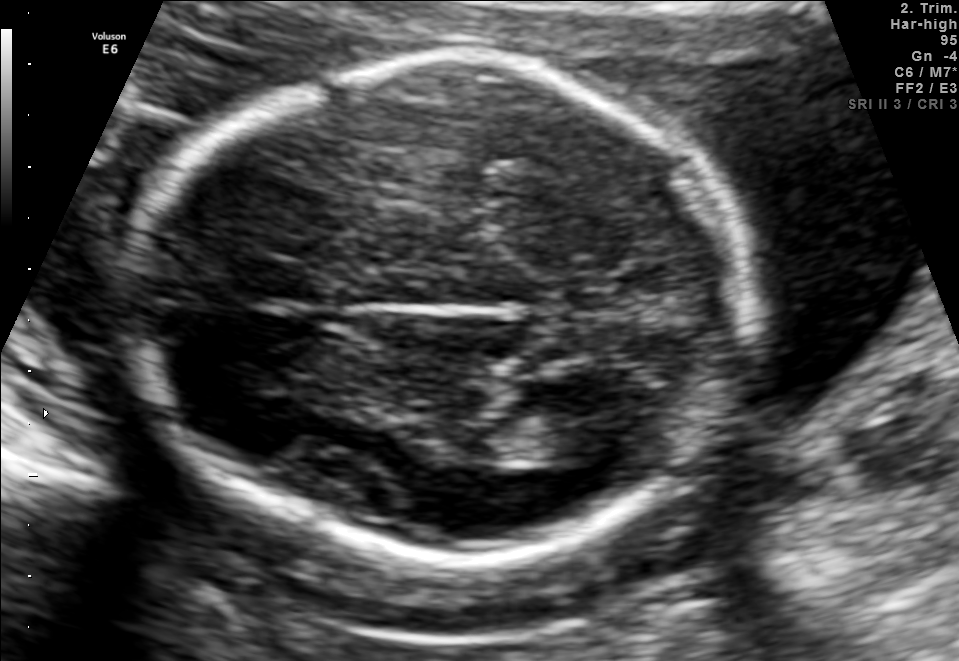
Fetal brain, trans-thalamic plane. Where is the lateral ventricle?

Lateral ventricle bounding box: [515,409,619,469]